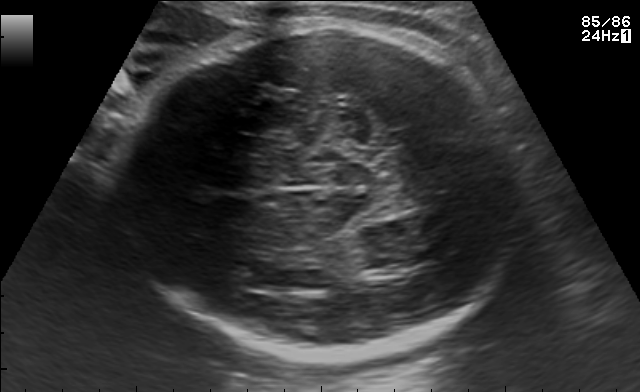
Classify this ultrasound image as one of these — fetal abdomen, fetal brain, fetal femur, fetal thorax, maternal cervix, or other. If it's fetal brain and one of the three standard brain planes (trans-thalamic, trans-cerebellum, trans-ventricular), name which.

Fetal brain (trans-thalamic plane)